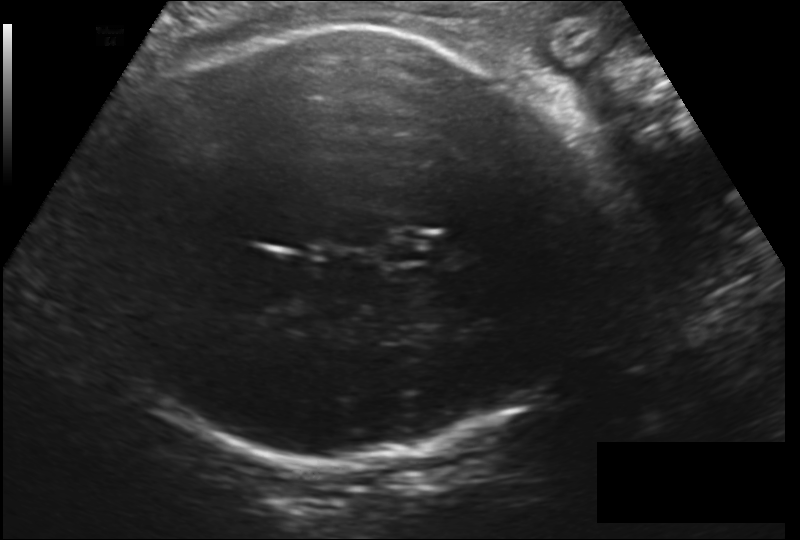
In this fetal head ultrasound, give the bounding box of the fetal head. Image width: 169.8 mm.

[93,27,609,466]